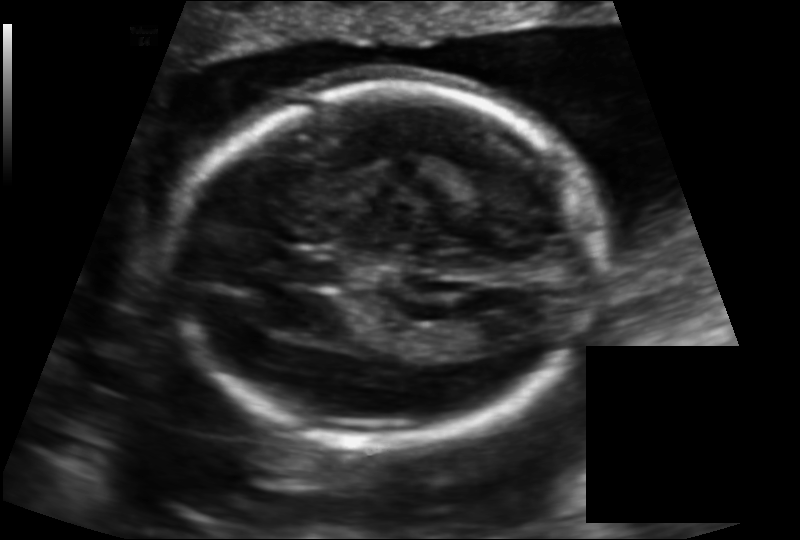
Fetal head ultrasound. Image width: 106.6 mm. Where is the lateral ventricle?

Lateral ventricle bounding box: [453,313,518,357]